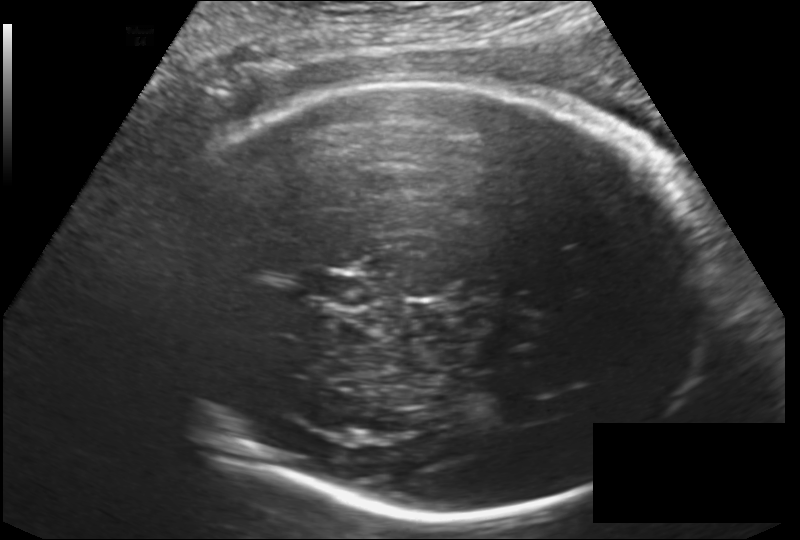
In this fetal head ultrasound, give the bounding box of the cavum septum pellucidum. Image width: 145.9 mm.

[304,265,374,312]